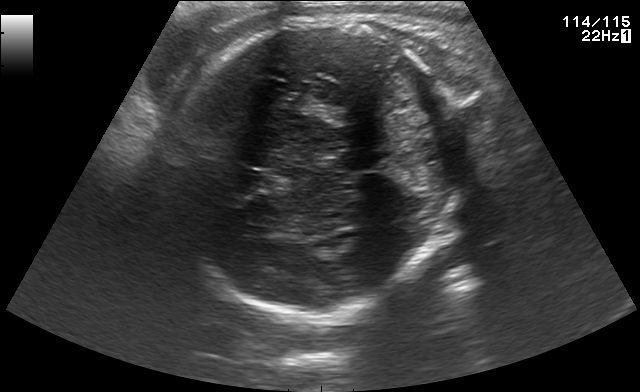
In this fetal brain, trans-thalamic plane, give the bounding box of the fetal head.

[166,24,466,313]